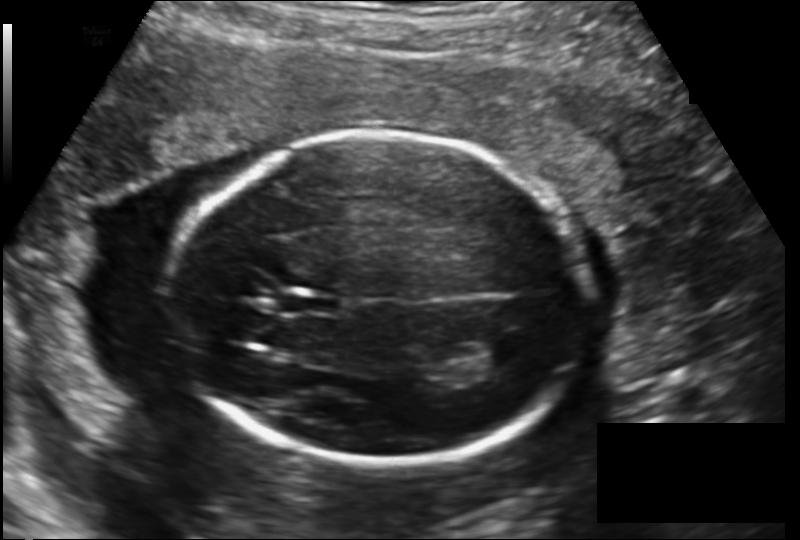
Estimate the fetal head circumference from this 2D ultrasound. Image width: 130.6 mm.

Head circumference: 199.3 mm.